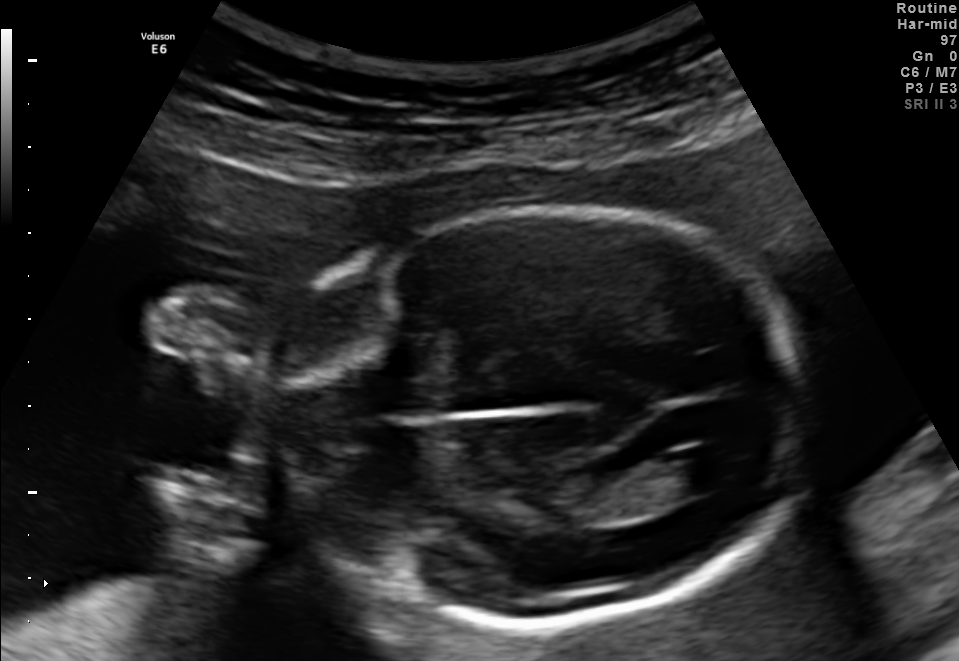
Fetal brain, trans-ventricular plane. Locate the fetal head.

Head: [270,201,821,630]